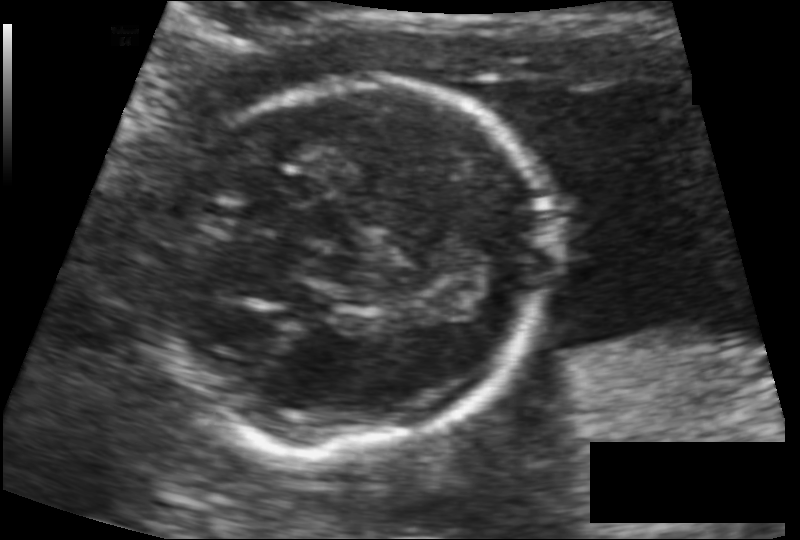
Fetal head ultrasound. Image width: 79.7 mm. Give [x1,y1,x2,y2] bounding boxes for each visible structure among: fetal head, CSP, LV.

Head: [162,80,553,449]